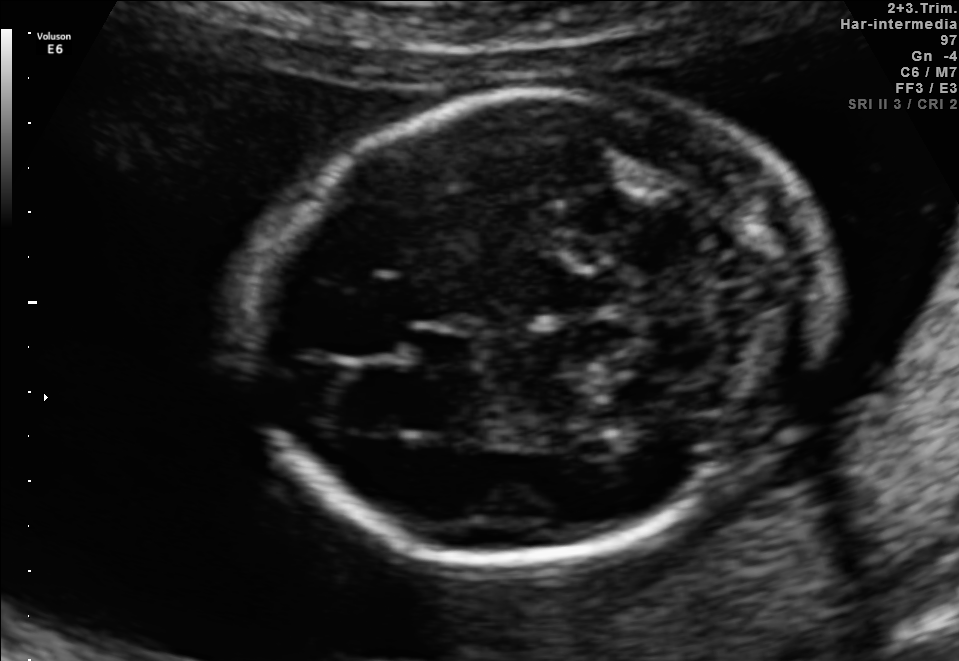
In this fetal brain, trans-cerebellum plane, give bounding boxes for the head outline, cavum septum pellucidum (CSP), and lateral ventricle (LV), where visible.

Head: [253,89,826,562]
CSP: [410,324,478,371]